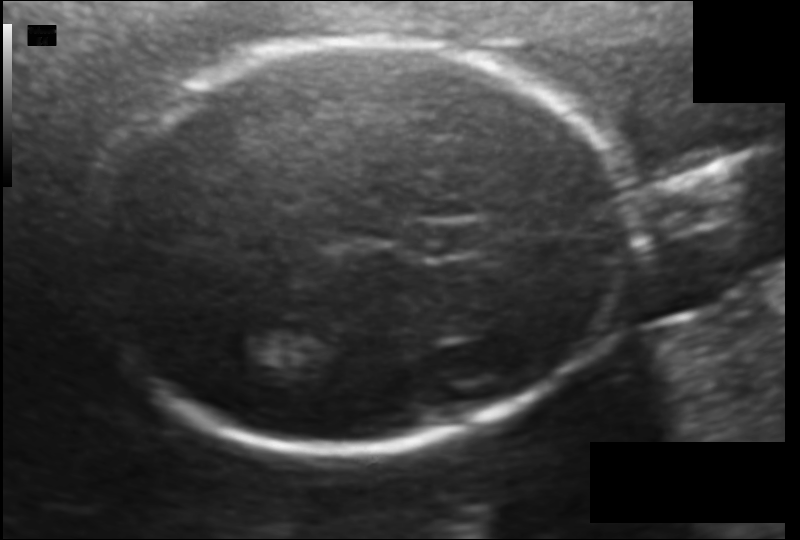
Fetal head ultrasound. Image width: 90.8 mm. Give [x1,y1,x2,y2] bounding boxes for each visible structure among: fetal head, CSP, LV.

Head: [85,40,626,449]
CSP: [414,217,487,261]
Lateral ventricle: [226,329,295,368]